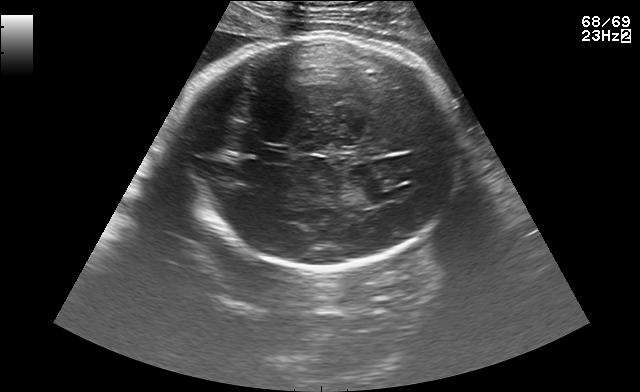
Fetal brain, trans-thalamic plane. Give [x1,y1,x2,y2] bounding boxes for each visible structure among: fetal head, CSP, LV.

Head: [172,38,467,266]
CSP: [262,150,290,164]
Lateral ventricle: [381,181,414,203]